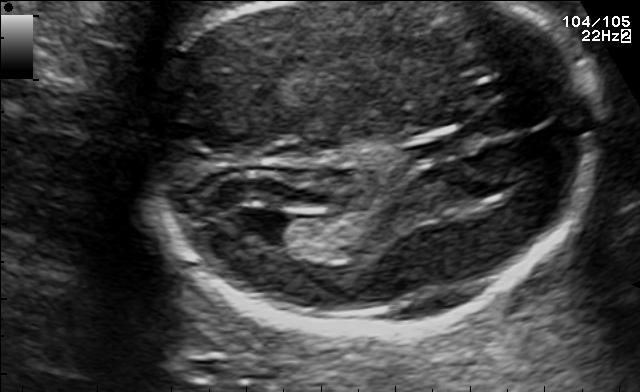
In this fetal brain, trans-ventricular plane, give the bounding box of the lateral ventricle.

[227,197,305,249]